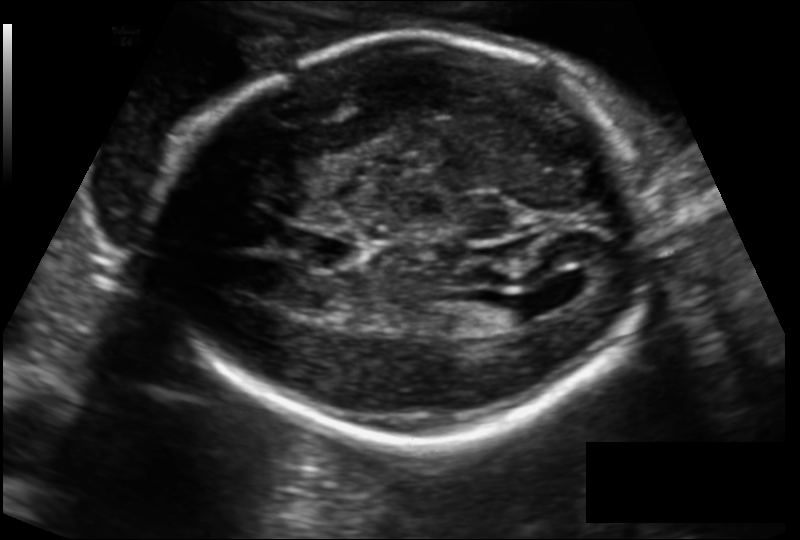
Fetal head ultrasound. Image width: 119.5 mm. Locate the cavum septum pellucidum.

CSP: [296,229,362,275]